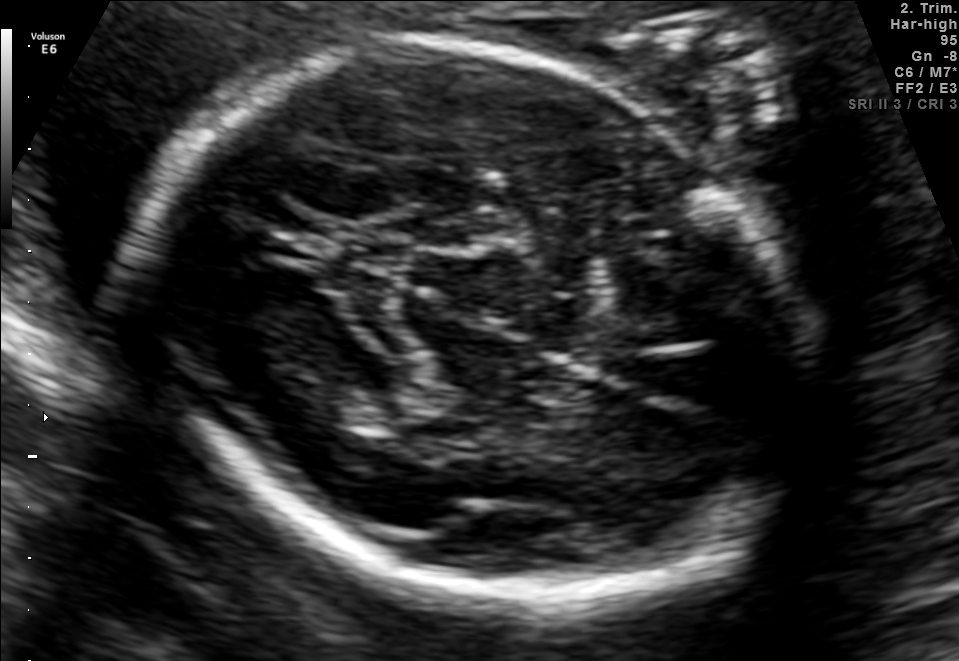
In this fetal brain, trans-thalamic plane, give bounding boxes for the head outline, cavum septum pellucidum (CSP), and lateral ventricle (LV), where visible.

Head: [143,40,802,601]